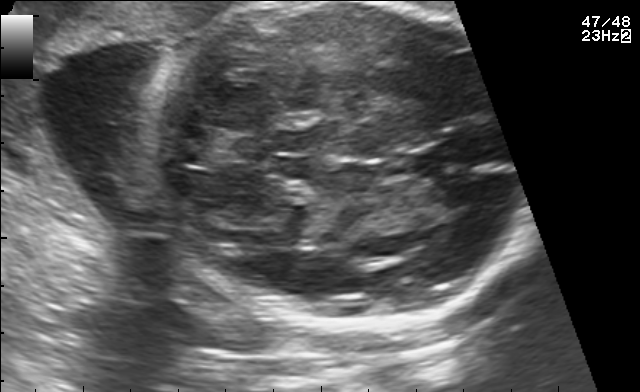
Fetal brain, trans-thalamic plane. Give [x1,y1,x2,y2] bounding boxes for each visible structure among: CSP, LV.

CSP: [408,140,456,173]